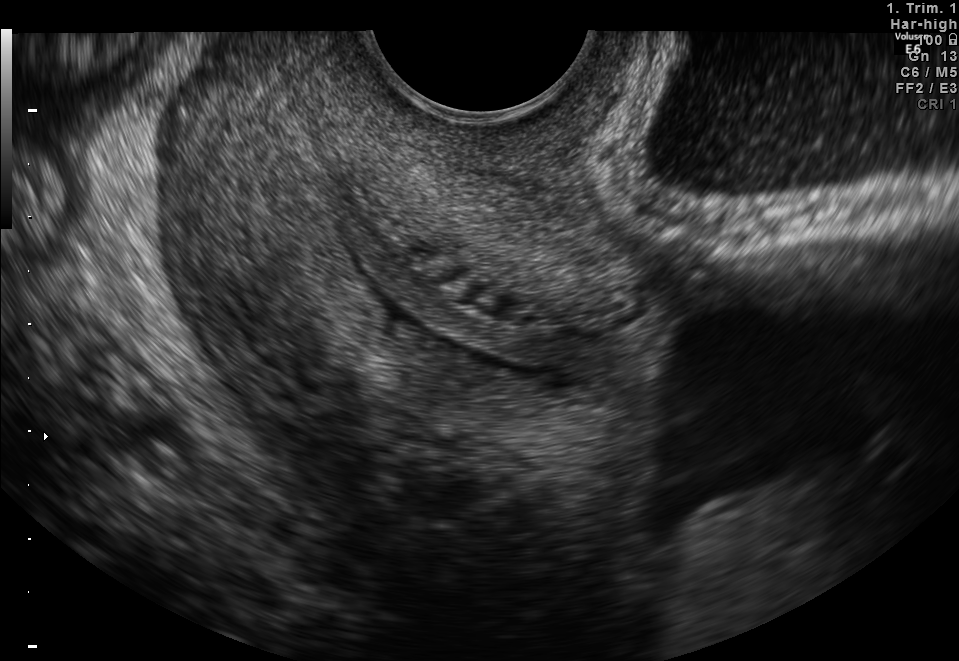
Which standard ultrasound plane is shown: fetal abdomen, fetal brain, fetal femur, fetal thorax, maternal cervix, or other? If it's fetal brain and one of the three standard brain planes (trans-thalamic, trans-cerebellum, trans-ventricular), name which.

Maternal cervix